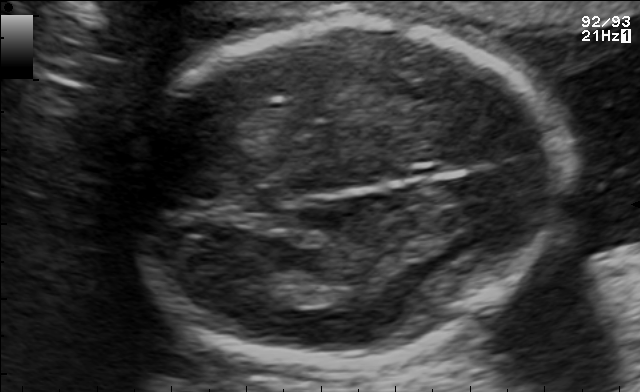
Fetal brain, trans-thalamic plane. Locate the fetal head.

Head: [123,16,561,368]